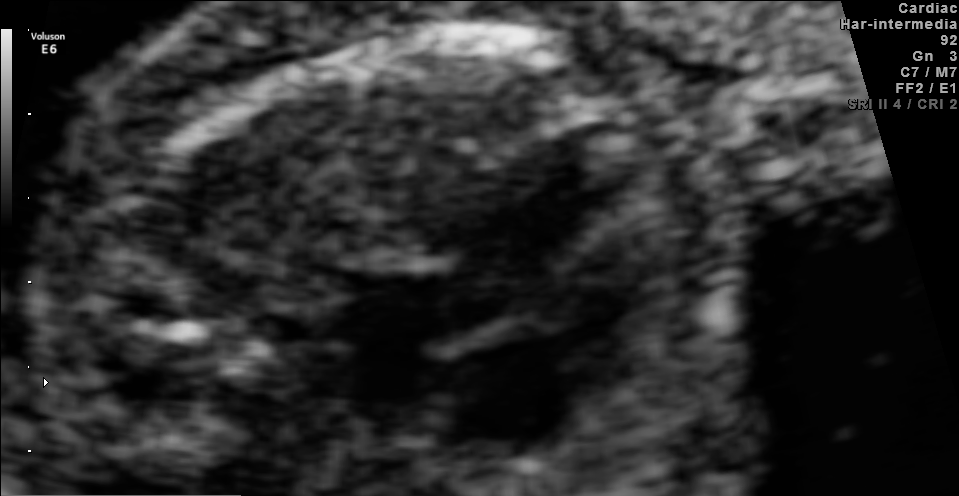
Identify the standard plane in this ultrasound image: fetal abdomen, fetal brain, fetal femur, fetal thorax, maternal cervix, or other. If it's fetal brain and one of the three standard brain planes (trans-thalamic, trans-cerebellum, trans-ventricular), name which.

Fetal thorax